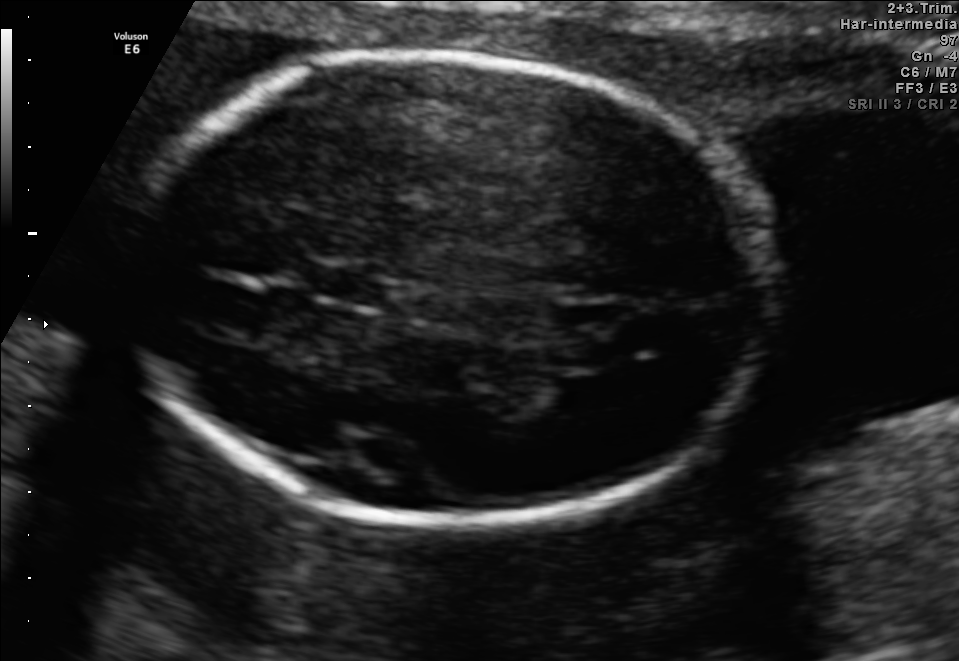
In this fetal brain, trans-thalamic plane, give the bounding box of the cavum septum pellucidum.

[313,261,388,311]